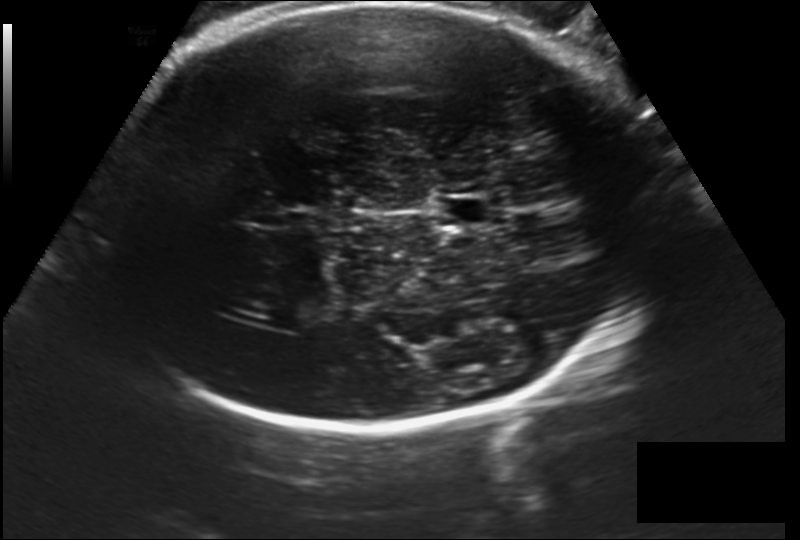
Estimate the fetal head circumference from this 2D ultrasound.

Head circumference: 324.6 mm (image width 162.0 mm).